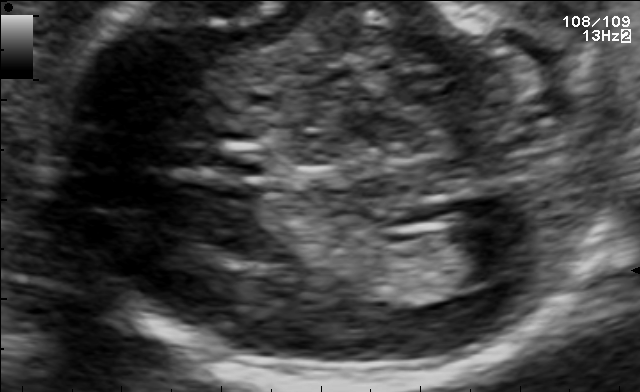
Fetal brain, trans-ventricular plane. Give [x1,y1,x2,y2] bounding boxes for each visible structure among: CSP, LV.

CSP: [164,134,276,192]
Lateral ventricle: [440,209,552,288]